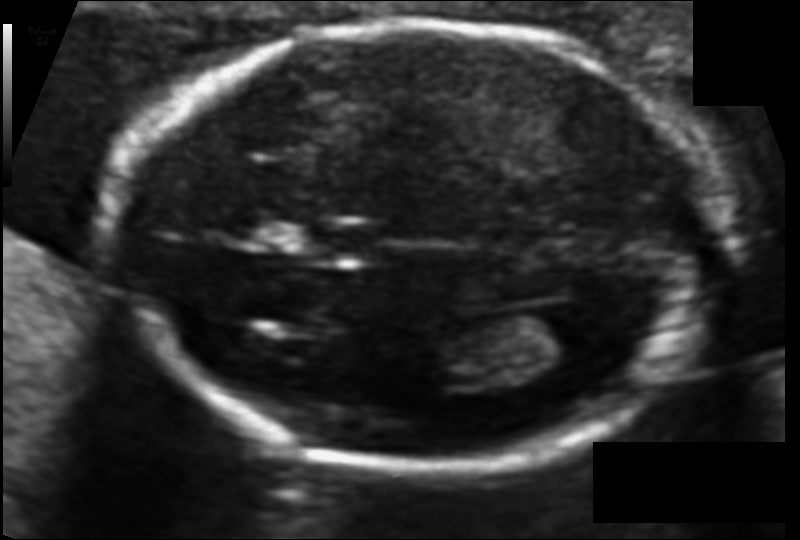
Fetal head ultrasound. Image width: 75.0 mm. Where is the lateral ventricle?

Lateral ventricle bounding box: [513,294,604,369]